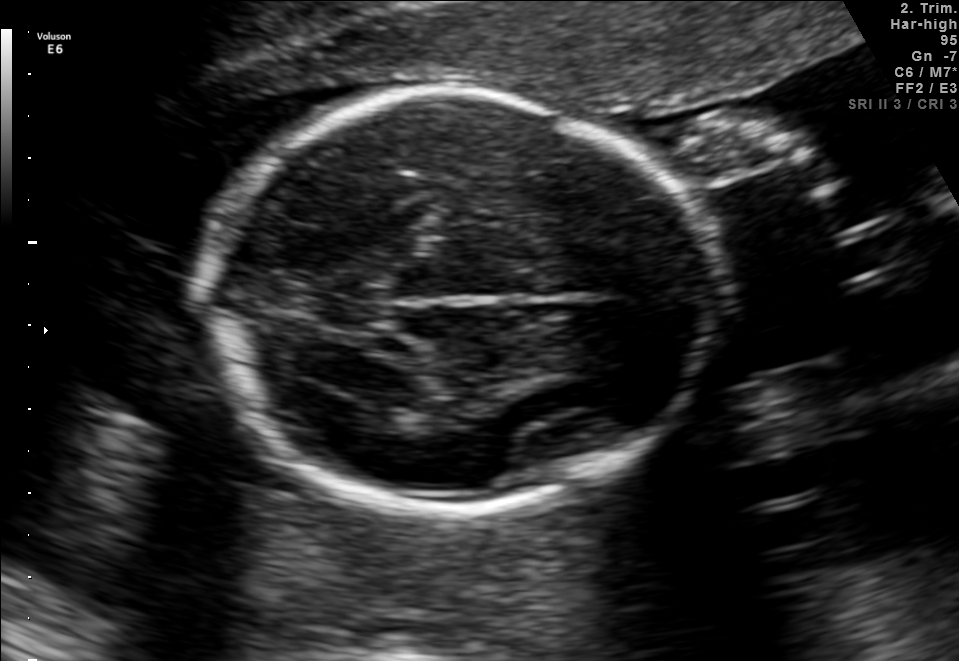
In this fetal brain, trans-thalamic plane, give bounding boxes for the head outline, cavum septum pellucidum (CSP), and lateral ventricle (LV), where visible.

Head: [202,93,711,508]
Lateral ventricle: [326,345,443,419]